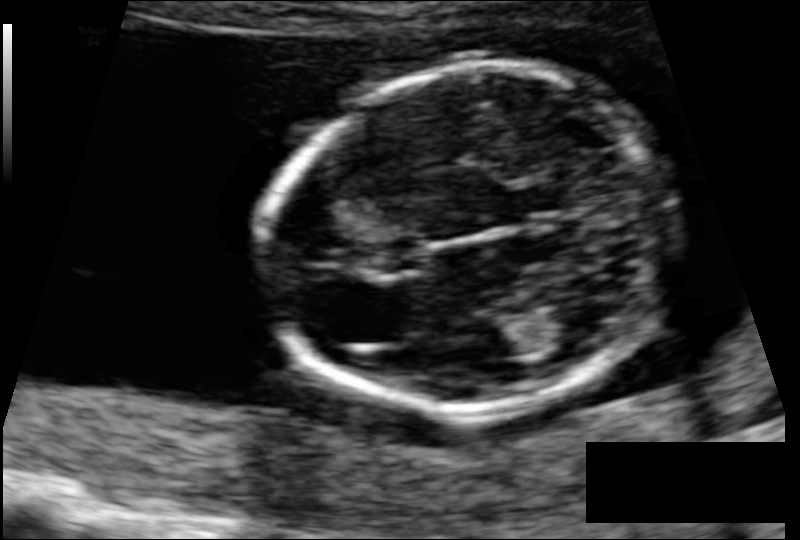
Estimate the fetal head circumference from this 2D ultrasound.

Head circumference: 106.5 mm (image width 70.5 mm).